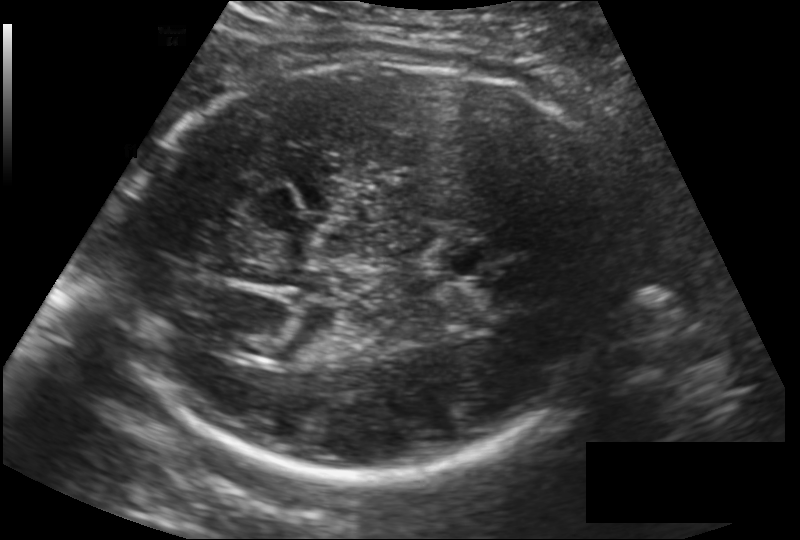
Fetal head ultrasound. Image width: 148.6 mm. Where is the cavum septum pellucidum?

CSP bounding box: [438,240,506,279]